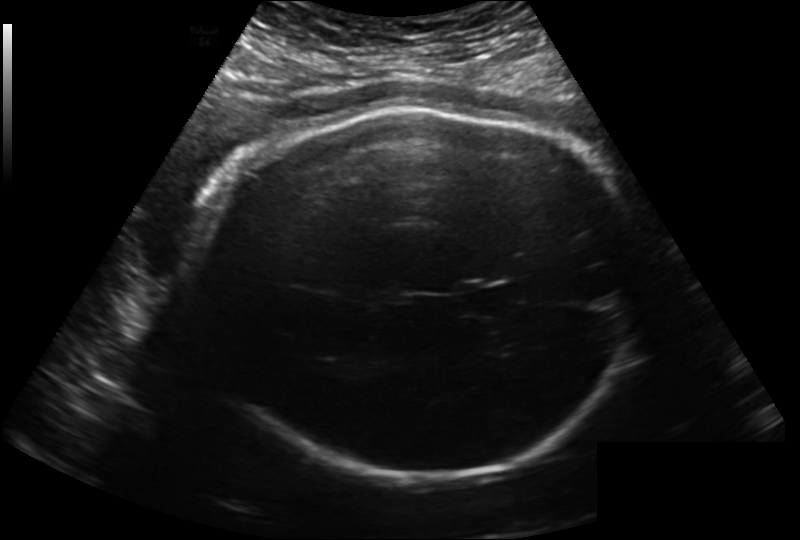
From this fetal ultrasound, estimate the head circumference (image width 177.2 mm).

Head circumference: 291.4 mm.